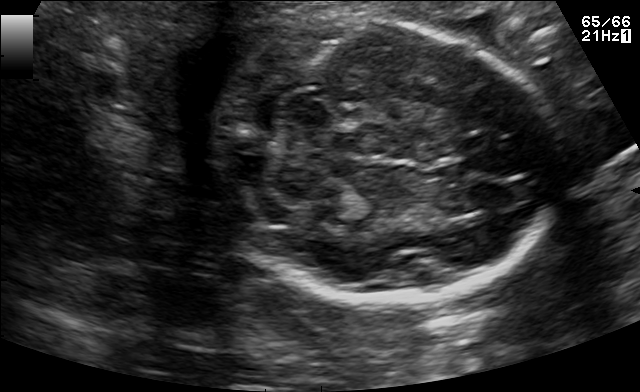
Which standard ultrasound plane is shown: fetal abdomen, fetal brain, fetal femur, fetal thorax, maternal cervix, or other? If it's fetal brain and one of the three standard brain planes (trans-thalamic, trans-cerebellum, trans-ventricular), name which.

Fetal brain (trans-cerebellum plane)